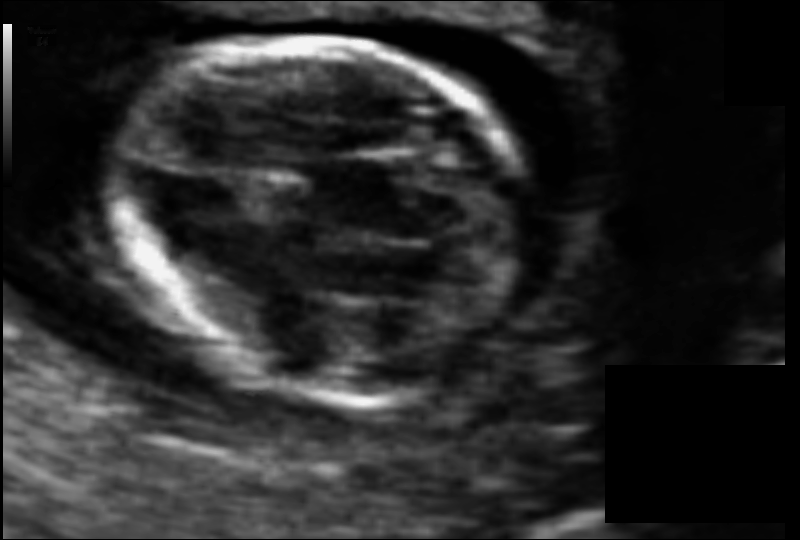
Fetal head ultrasound. Image width: 51.5 mm. Locate the fetal head and, if visible, the cavum septum pellucidum (CSP) and lateral ventricle (LV). Give bounding boxes as [x1,y1,x2,y2].

Head: [112,39,540,399]